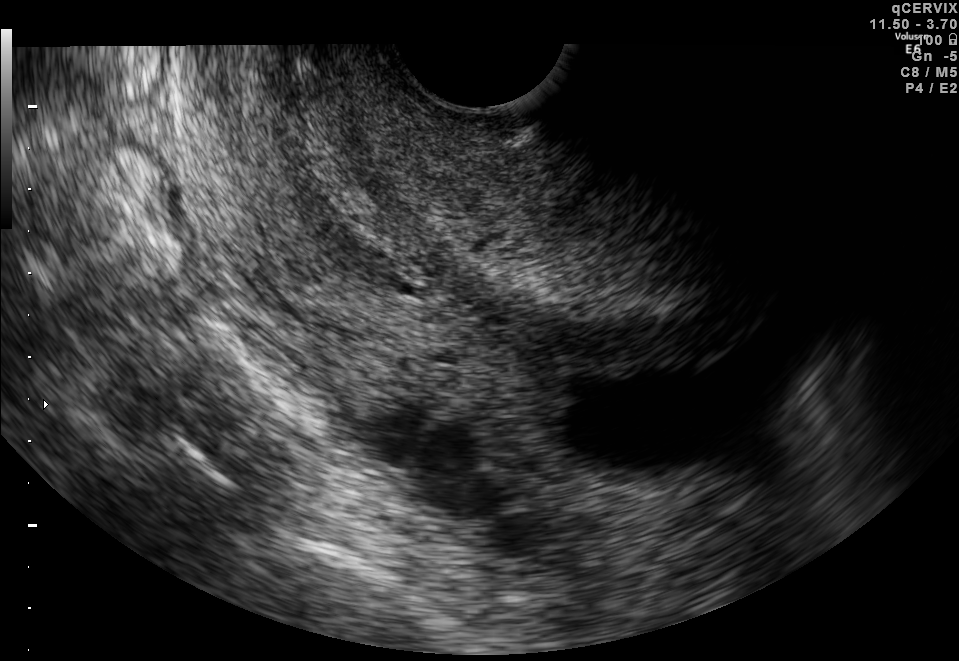
Identify the standard plane in this ultrasound image: fetal abdomen, fetal brain, fetal femur, fetal thorax, maternal cervix, or other. If it's fetal brain and one of the three standard brain planes (trans-thalamic, trans-cerebellum, trans-ventricular), name which.

Maternal cervix